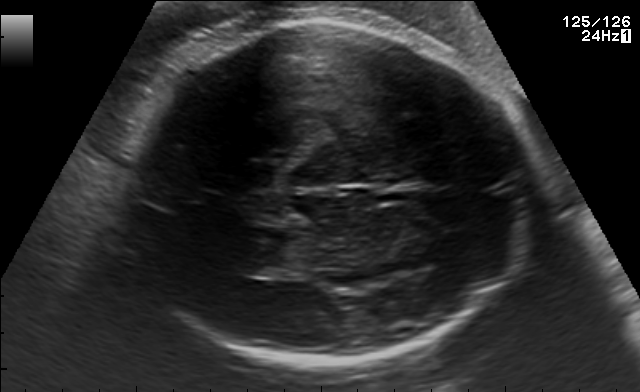
Fetal brain, trans-thalamic plane. Give [x1,y1,x2,y2] bounding boxes for each visible structure among: fetal head, CSP, LV.

Head: [116,21,532,358]